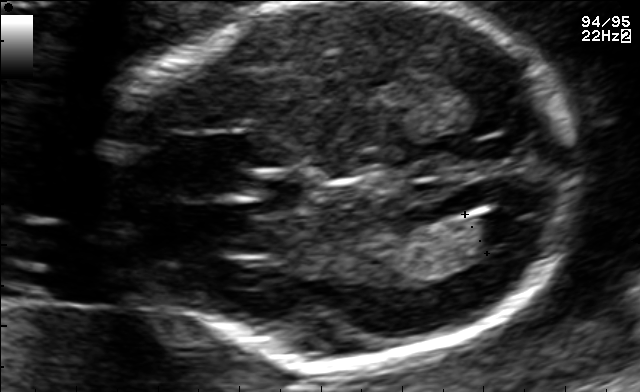
Fetal brain, trans-ventricular plane. Where is the lateral ventricle?

Lateral ventricle bounding box: [465,200,538,252]